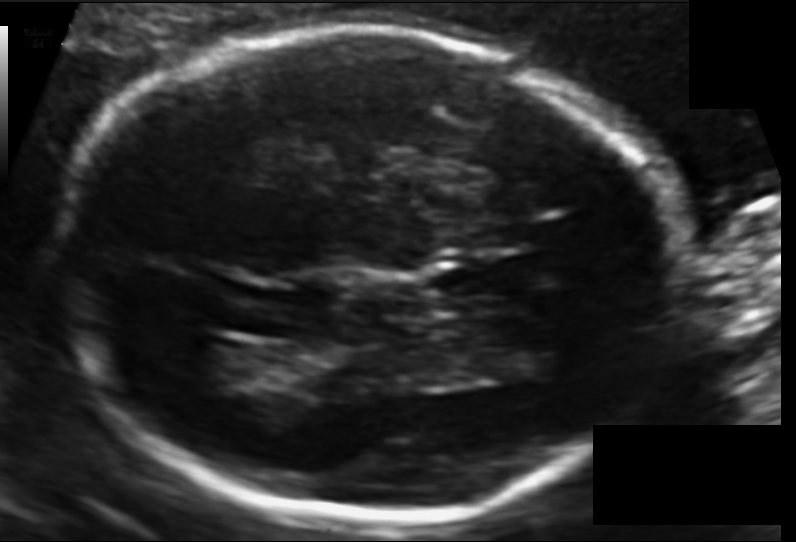
Fetal head ultrasound. Image width: 95.4 mm. Where is the fetal head?

Head bounding box: [52,27,684,517]